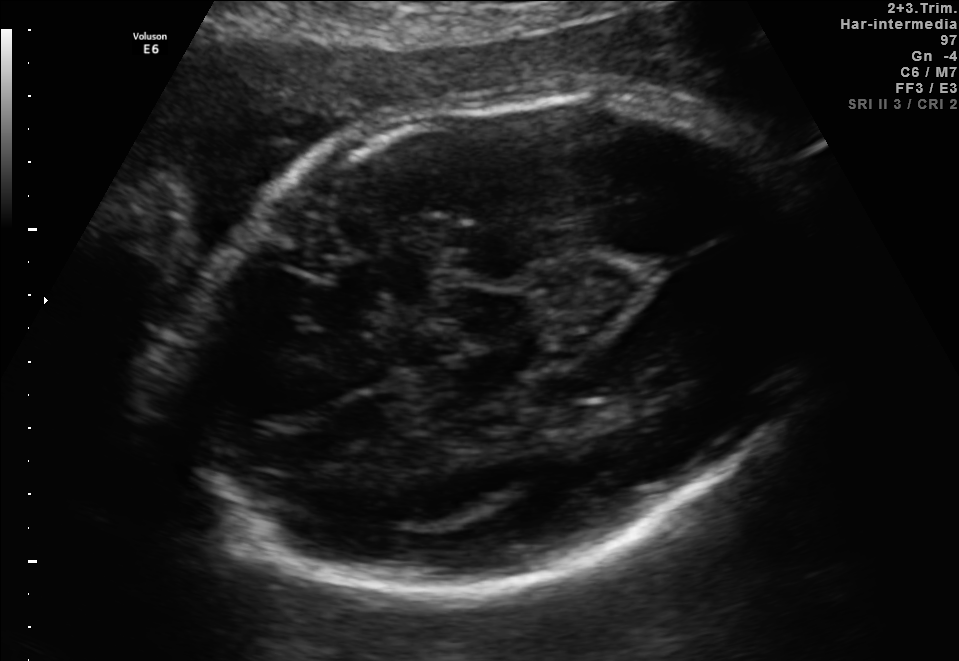
In this fetal brain, trans-thalamic plane, give bounding boxes for the head outline, cavum septum pellucidum (CSP), and lateral ventricle (LV), where visible.

Head: [174,91,819,590]